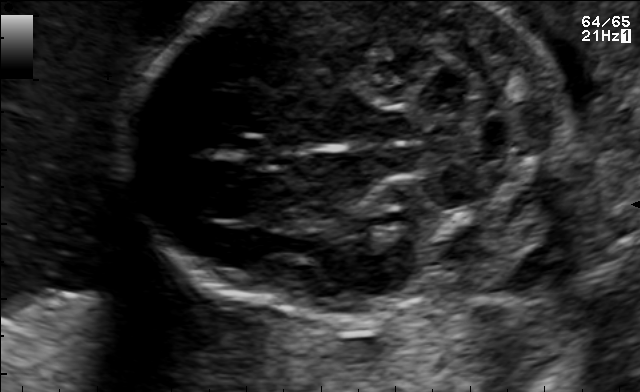
Classify this ultrasound image as one of these — fetal abdomen, fetal brain, fetal femur, fetal thorax, maternal cervix, or other. If it's fetal brain and one of the three standard brain planes (trans-thalamic, trans-cerebellum, trans-ventricular), name which.

Fetal brain (trans-cerebellum plane)